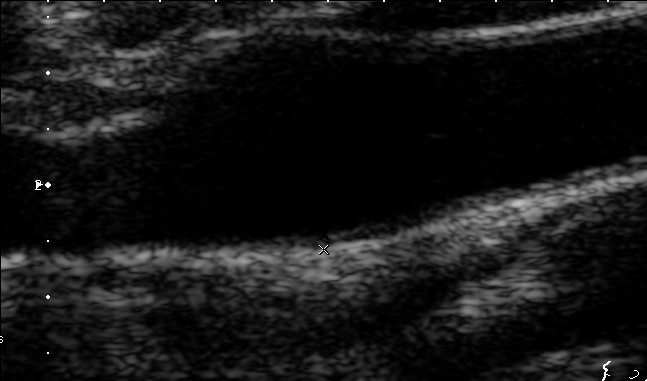
Classify this ultrasound image as one of these — fetal abdomen, fetal brain, fetal femur, fetal thorax, maternal cervix, or other. If it's fetal brain and one of the three standard brain planes (trans-thalamic, trans-cerebellum, trans-ventricular), name which.

Other